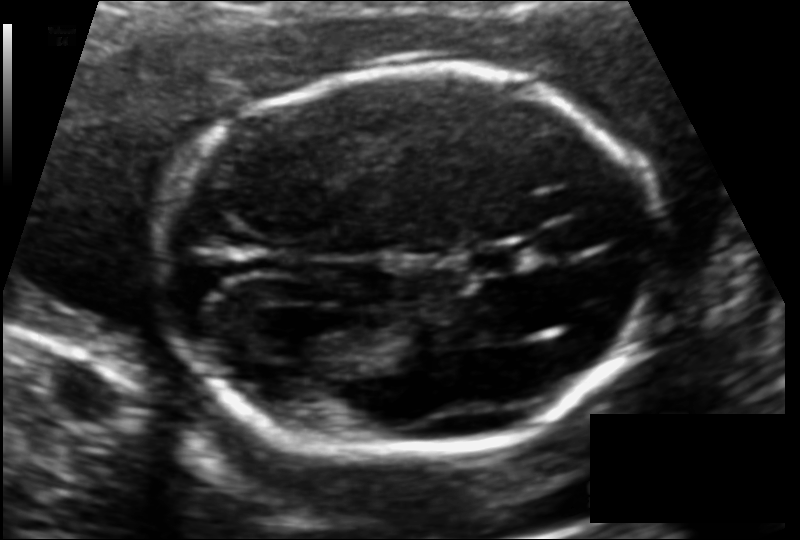
Fetal head ultrasound. Image width: 93.1 mm. Locate the cavum septum pellucidum.

CSP: [467,243,524,275]